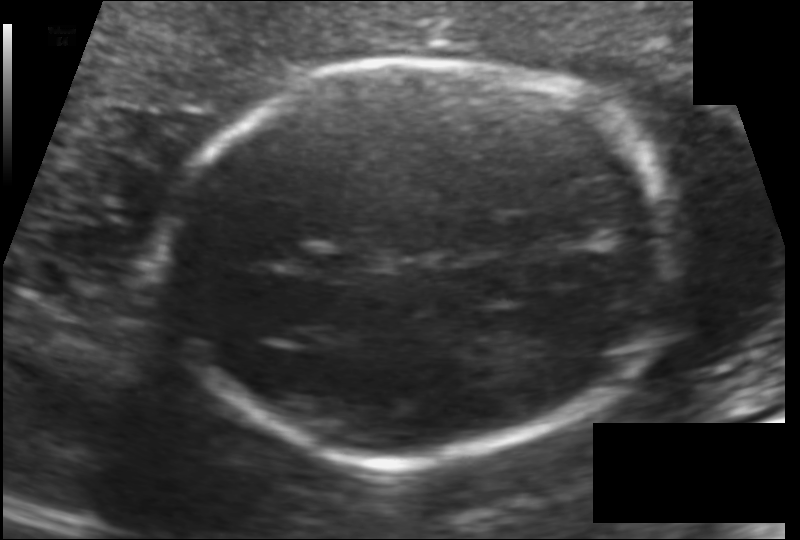
In this fetal head ultrasound, give the bounding box of the fetal head. Image width: 95.9 mm.

[170,61,672,461]